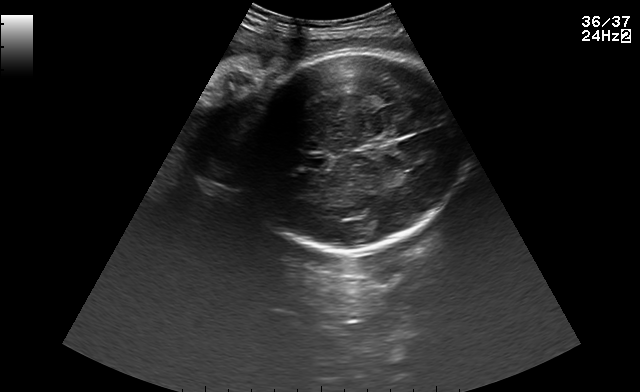
Fetal brain, trans-thalamic plane. Give [x1,y1,x2,y2] bounding boxes for each visible structure among: fetal head, CSP, LV.

Head: [244,52,462,255]
CSP: [306,155,328,168]